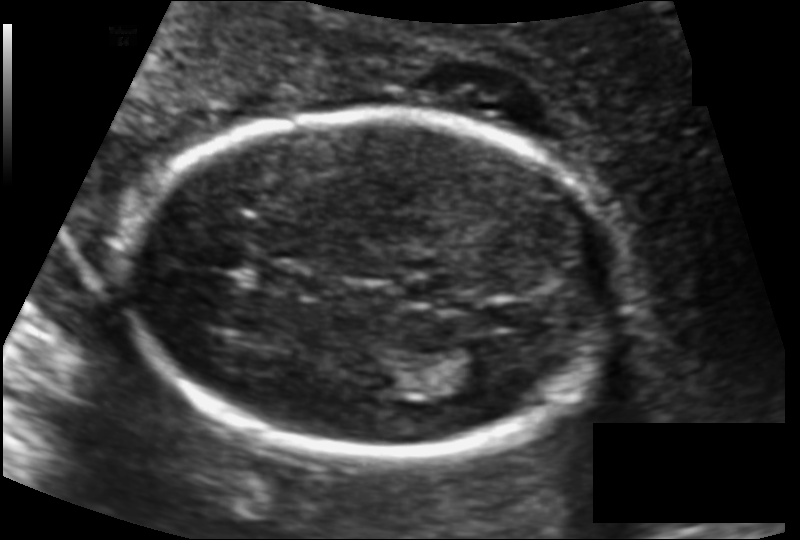
Estimate the fetal head circumference from this 2D ultrasound. Image width: 93.7 mm.

Head circumference: 160.6 mm.